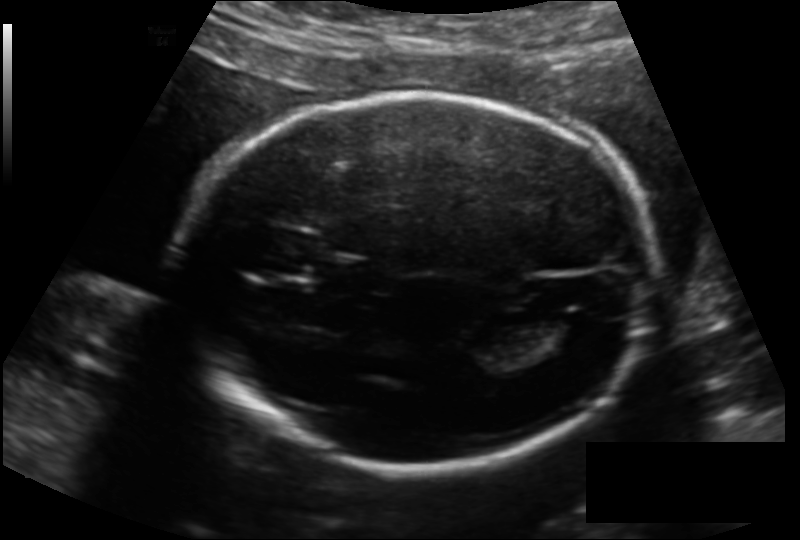
Fetal head ultrasound. Image width: 120.8 mm. Locate the fetal head.

Head: [174,94,652,467]